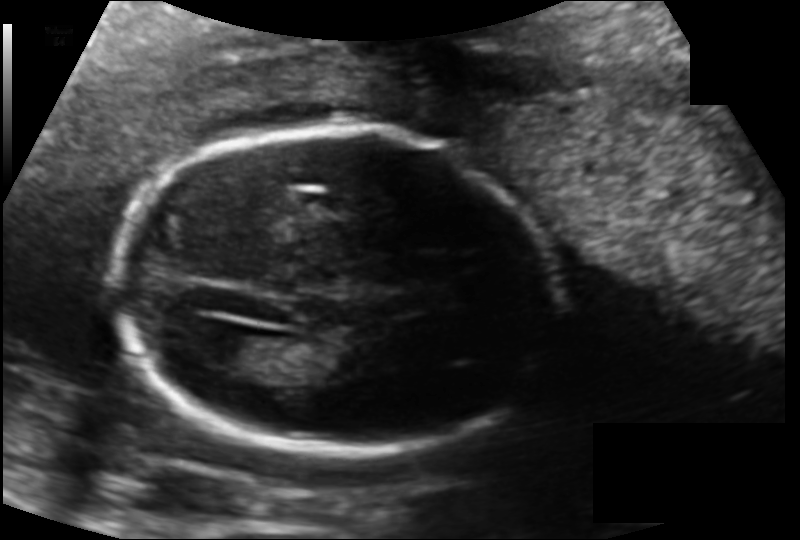
Estimate the fetal head circumference from this 2D ultrasound.

Head circumference: 167.5 mm (image width 107.0 mm).